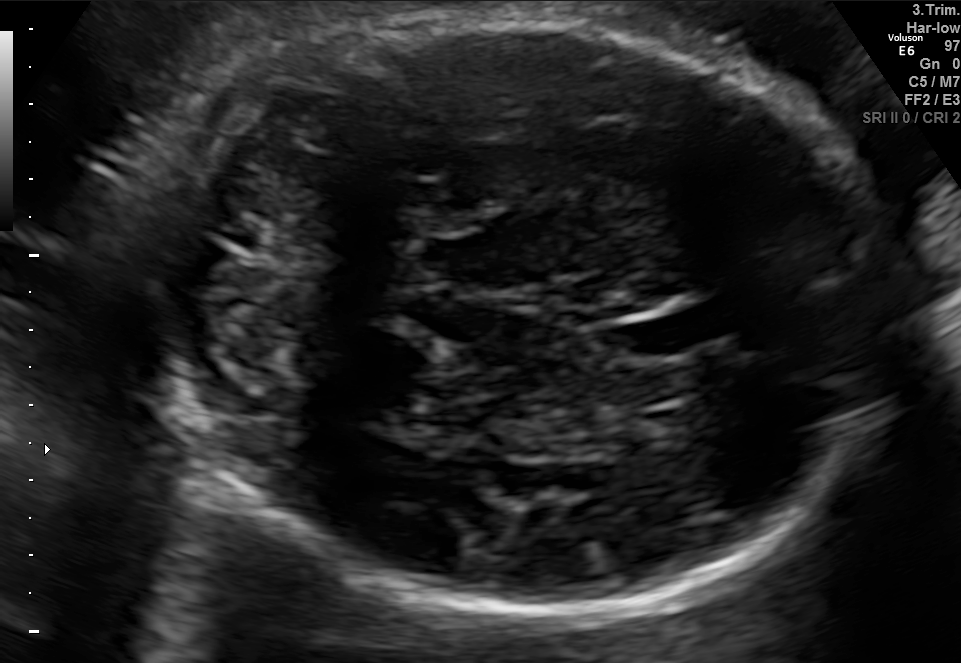
Fetal brain, trans-cerebellum plane. Locate the cavum septum pellucidum.

CSP: [596,306,694,372]